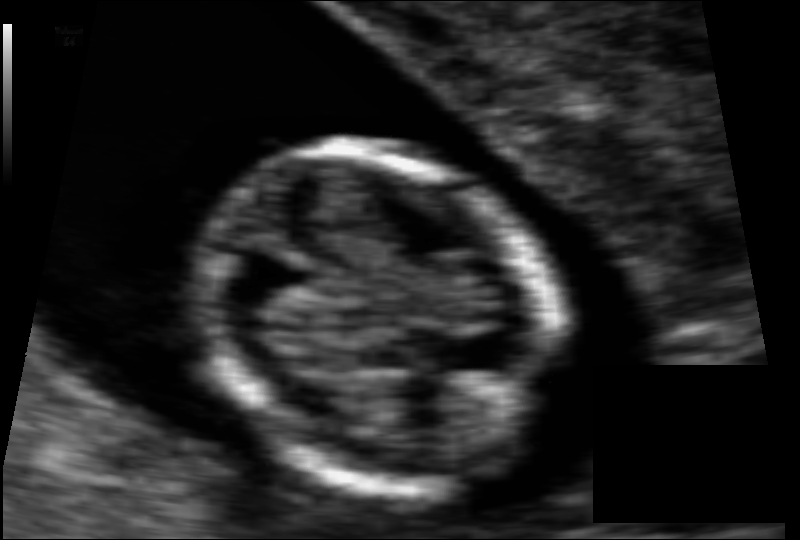
Measure the fetal head circumference shown in this ultrasound image. Image width: 49.4 mm.

Head circumference: 69.9 mm.